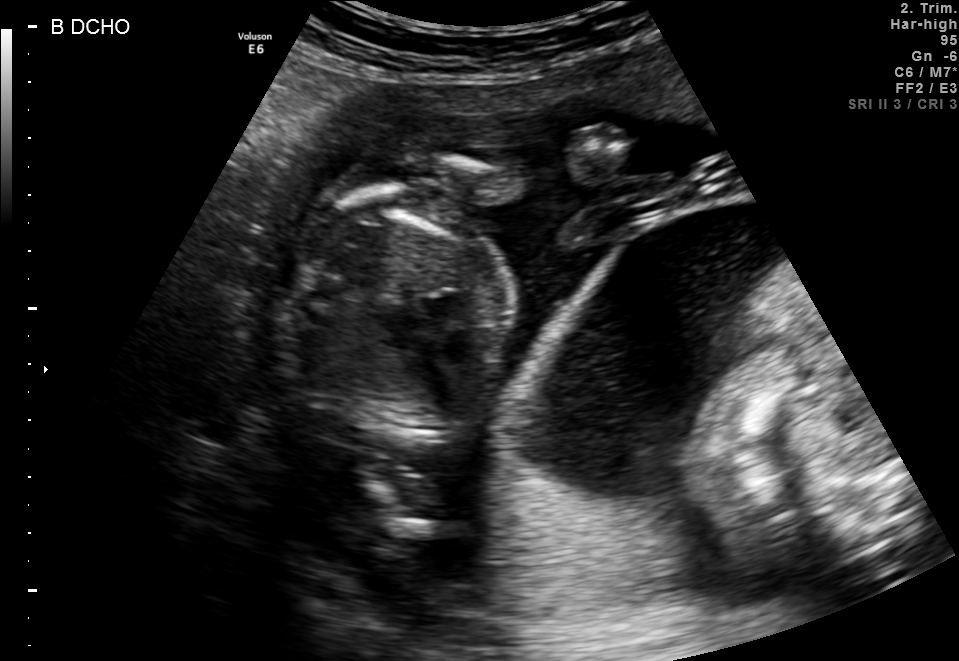
Identify the standard plane in this ultrasound image: fetal abdomen, fetal brain, fetal femur, fetal thorax, maternal cervix, or other. If it's fetal brain and one of the three standard brain planes (trans-thalamic, trans-cerebellum, trans-ventricular), name which.

Fetal thorax